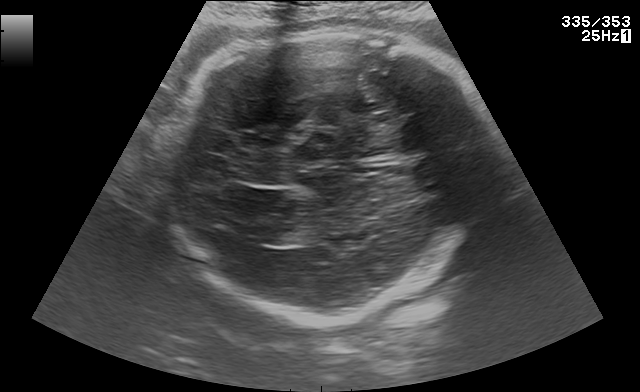
Fetal brain, trans-thalamic plane. Locate the lateral ventricle.

Lateral ventricle: [257,225,312,246]